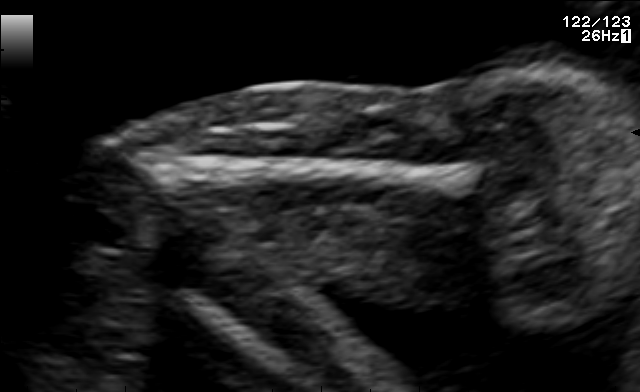
Which standard ultrasound plane is shown: fetal abdomen, fetal brain, fetal femur, fetal thorax, maternal cervix, or other? If it's fetal brain and one of the three standard brain planes (trans-thalamic, trans-cerebellum, trans-ventricular), name which.

Fetal femur